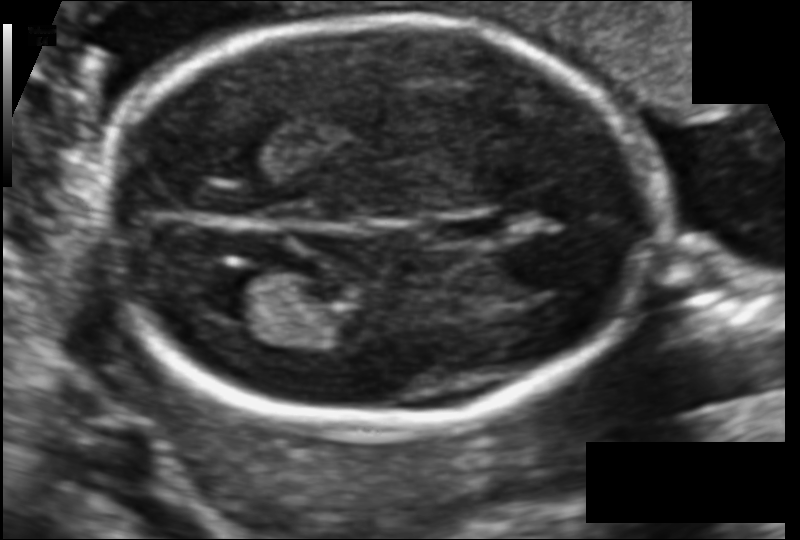
Fetal head ultrasound. Image width: 84.6 mm. Locate the cavum septum pellucidum.

CSP: [426,209,507,247]